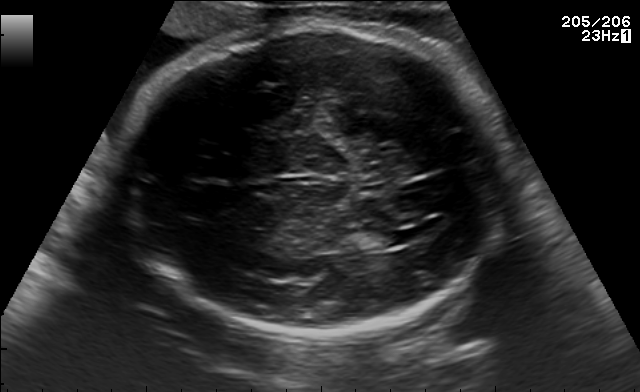
In this fetal brain, trans-ventricular plane, give the bounding box of the fetal head.

[123,24,511,338]